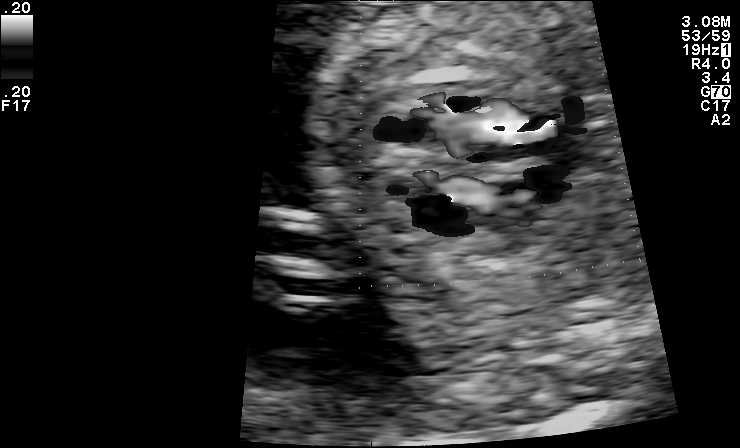
Which standard ultrasound plane is shown: fetal abdomen, fetal brain, fetal femur, fetal thorax, maternal cervix, or other? If it's fetal brain and one of the three standard brain planes (trans-thalamic, trans-cerebellum, trans-ventricular), name which.

Other